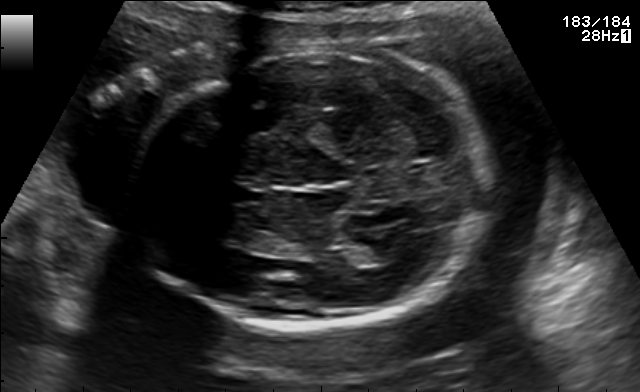
Fetal brain, trans-thalamic plane. Where is the lateral ventricle?

Lateral ventricle bounding box: [354,245,396,267]